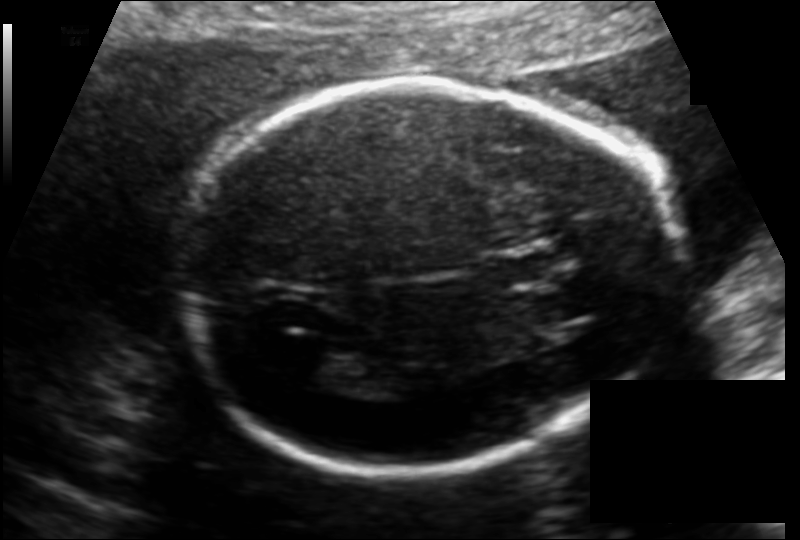
In this fetal head ultrasound, give the bounding box of the fetal head. Image width: 104.3 mm.

[176,78,674,479]